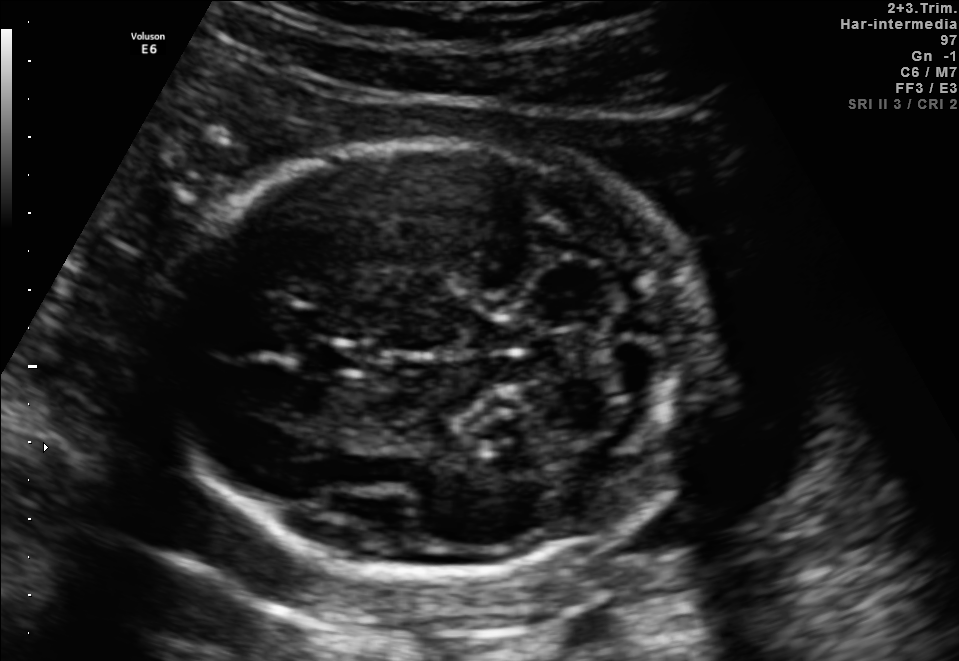
In this fetal brain, trans-cerebellum plane, give bounding boxes for the head outline, cavum septum pellucidum (CSP), and lateral ventricle (LV), where visible.

Head: [163,141,712,570]
CSP: [304,337,361,377]